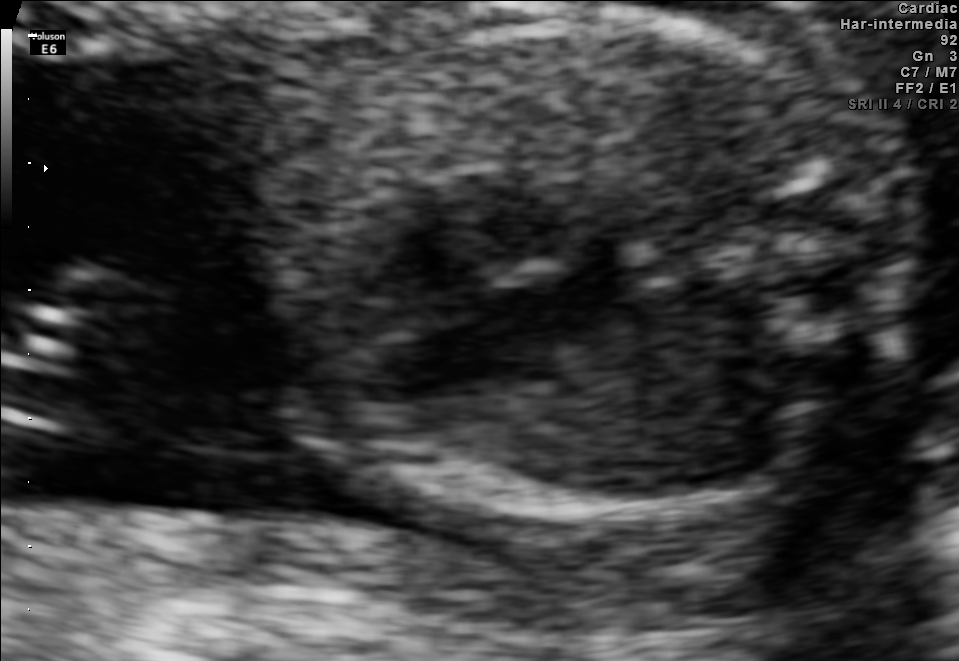
Identify the standard plane in this ultrasound image: fetal abdomen, fetal brain, fetal femur, fetal thorax, maternal cervix, or other. If it's fetal brain and one of the three standard brain planes (trans-thalamic, trans-cerebellum, trans-ventricular), name which.

Fetal thorax